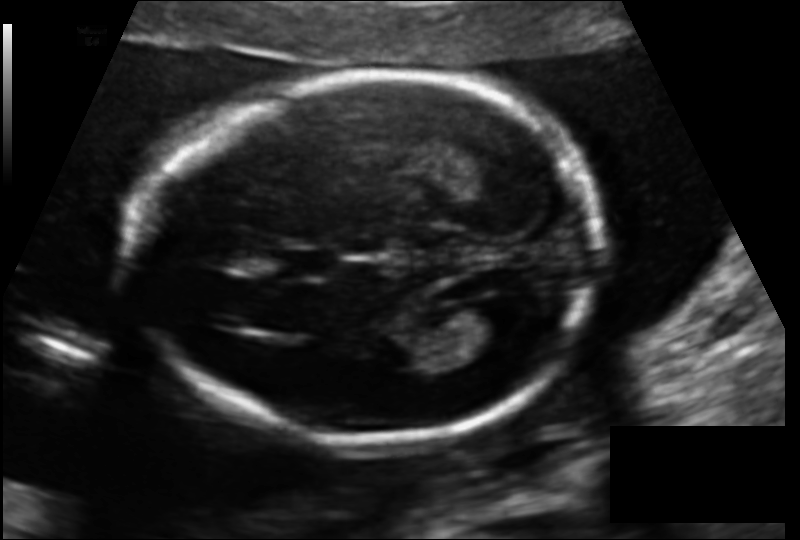
Fetal head ultrasound. Image width: 100.2 mm. Locate the lateral ventricle.

Lateral ventricle: [455,283,533,351]